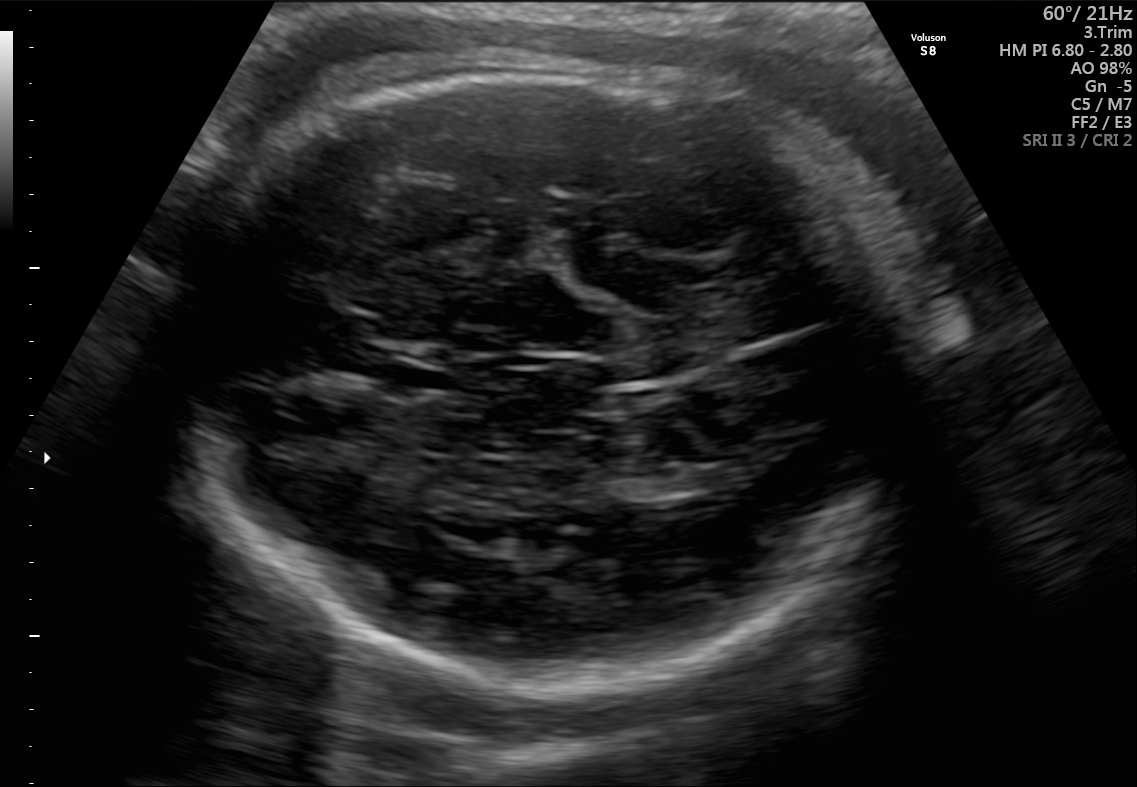
Fetal brain, trans-thalamic plane. Locate the lateral ventricle.

Lateral ventricle: [687,456,753,493]